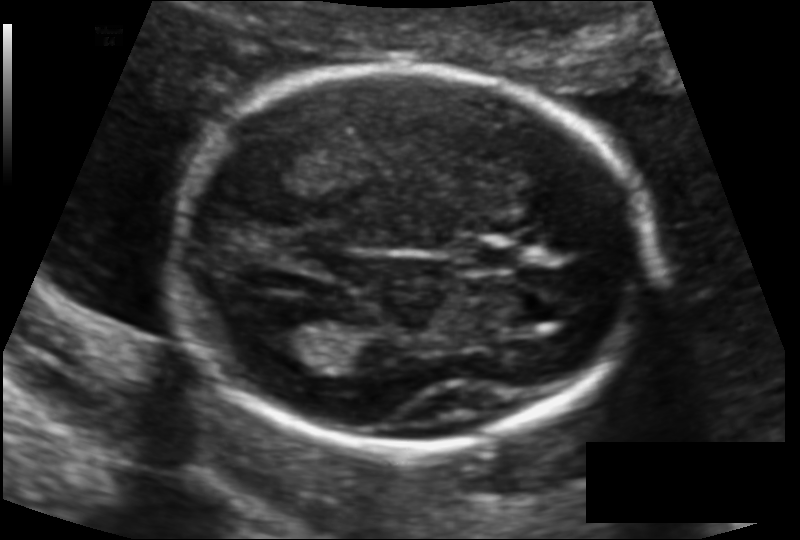
Fetal head ultrasound. Image width: 93.3 mm. Where is the lateral ventricle?

Lateral ventricle bounding box: [247,297,338,371]